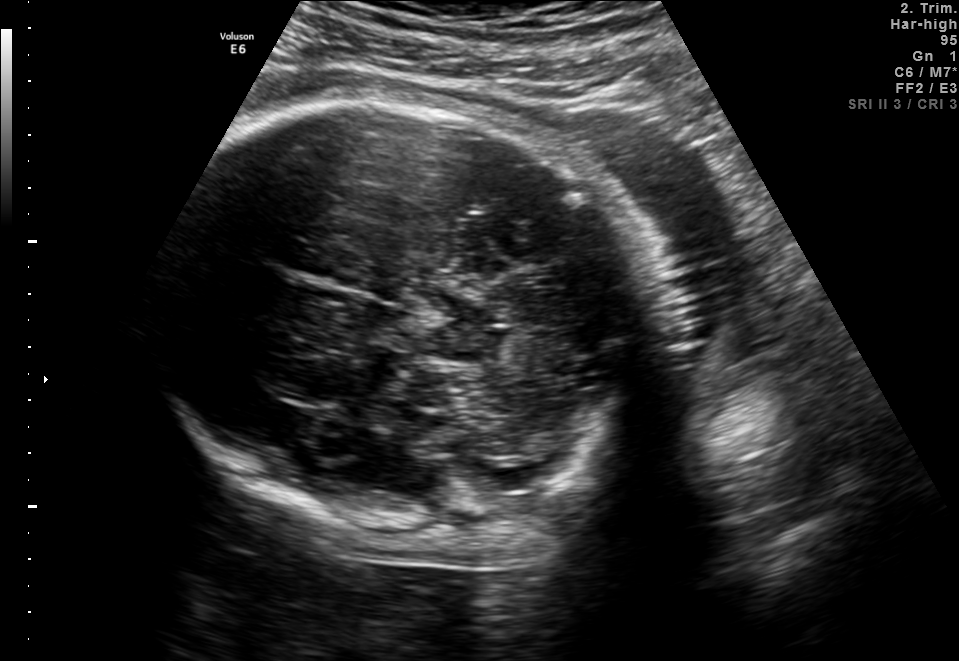
Fetal brain, trans-thalamic plane. Locate the fetal head.

Head: [159,102,668,535]